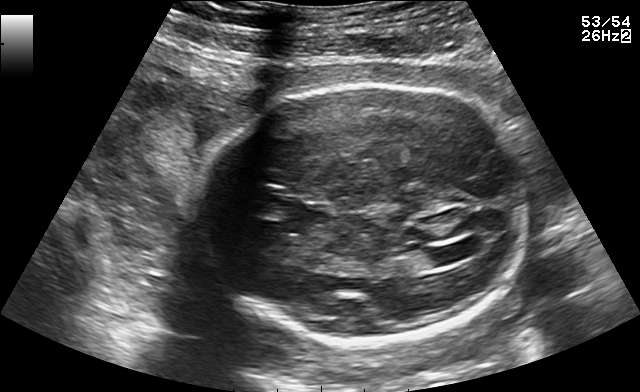
Classify this ultrasound image as one of these — fetal abdomen, fetal brain, fetal femur, fetal thorax, maternal cervix, or other. If it's fetal brain and one of the three standard brain planes (trans-thalamic, trans-cerebellum, trans-ventricular), name which.

Fetal brain (trans-ventricular plane)